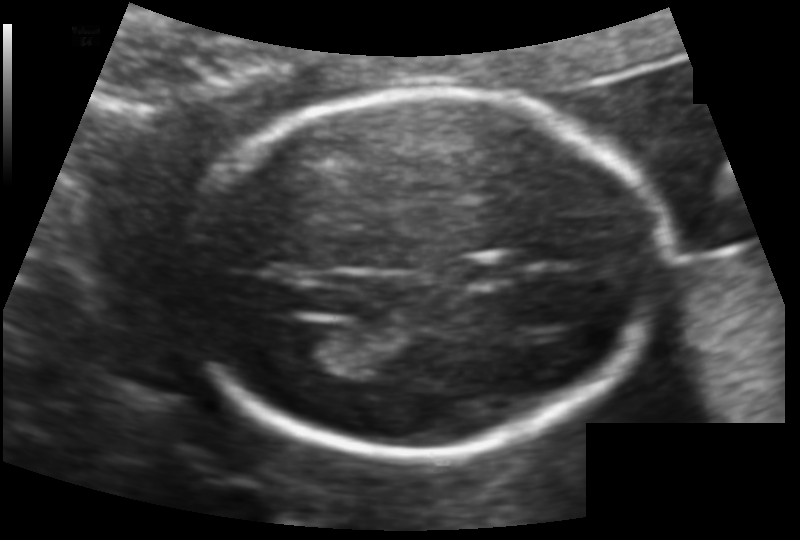
Fetal head ultrasound. Image width: 90.1 mm. Where is the cavum septum pellucidum?

CSP bounding box: [457,252,522,288]